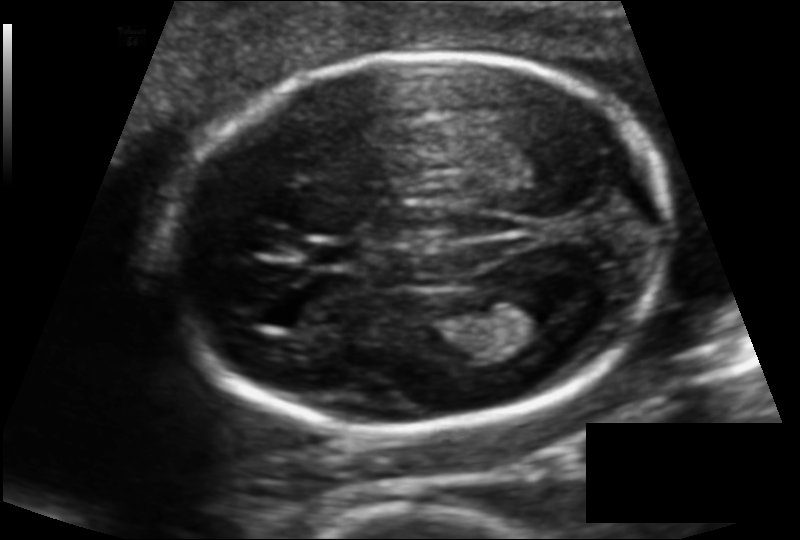
Fetal head ultrasound. Image width: 95.8 mm. Where is the fetal head?

Head bounding box: [171,51,672,431]